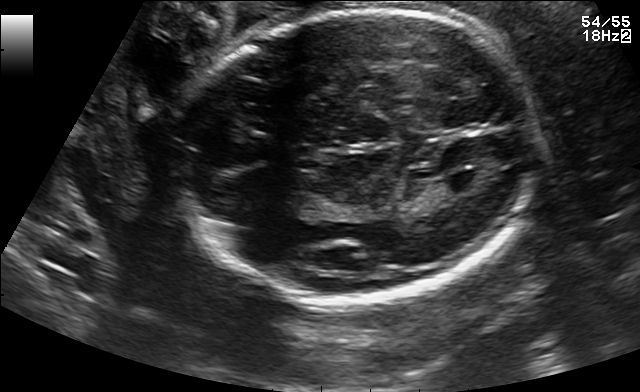
Fetal brain, trans-ventricular plane. Where is the fetal head?

Head bounding box: [168,5,549,307]